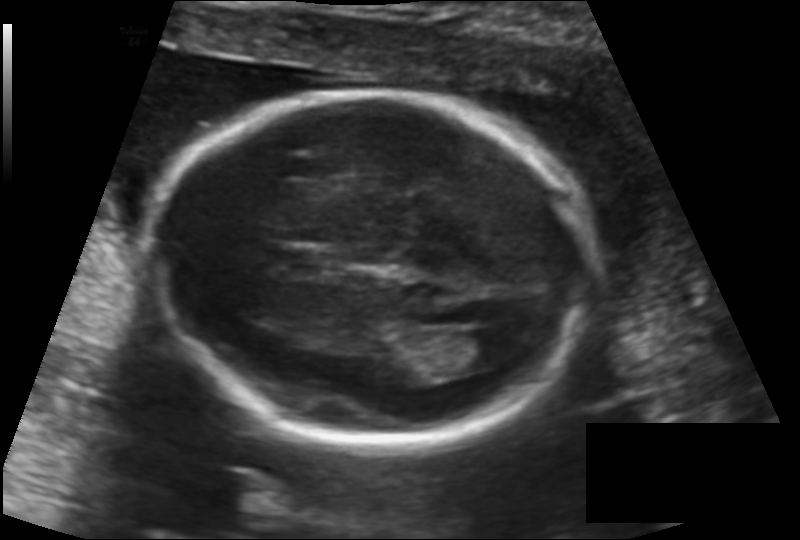
In this fetal head ultrasound, give bounding boxes for the head outline, cavum septum pellucidum (CSP), and lateral ventricle (LV), where visible. Image width: 109.6 mm.

Head: [151,92,594,443]
CSP: [278,248,330,276]
Lateral ventricle: [448,325,516,373]